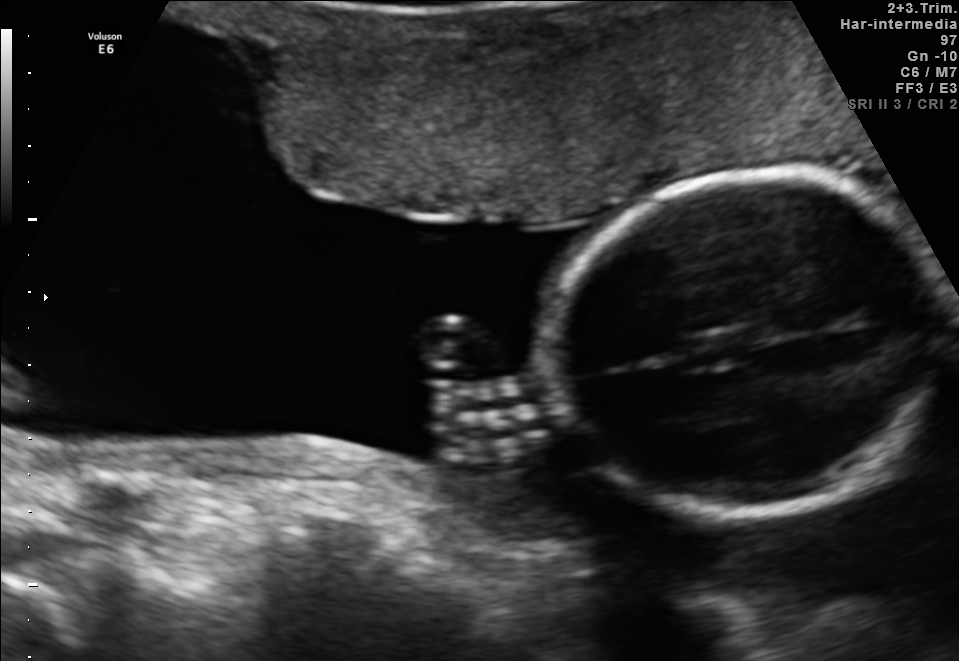
In this fetal brain, trans-thalamic plane, give the bounding box of the fetal head.

[548,178,951,515]